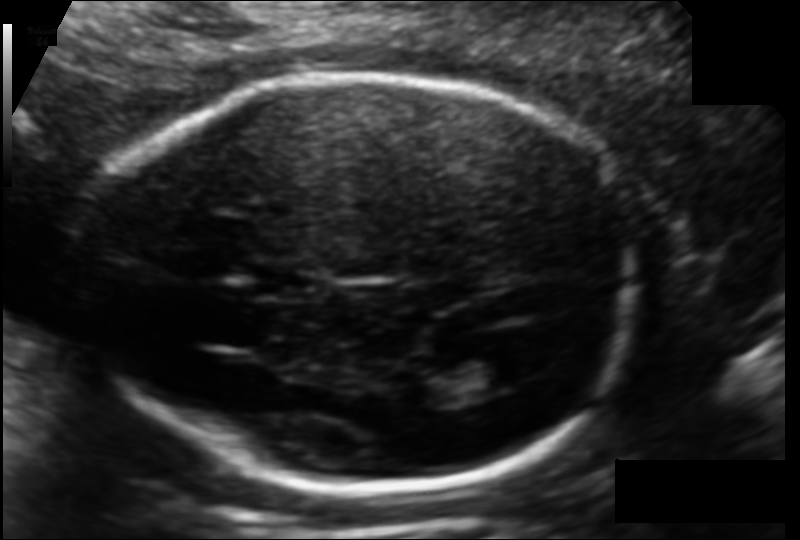
Fetal head ultrasound. Image width: 90.5 mm. Locate the fetal head.

Head: [88,78,632,490]